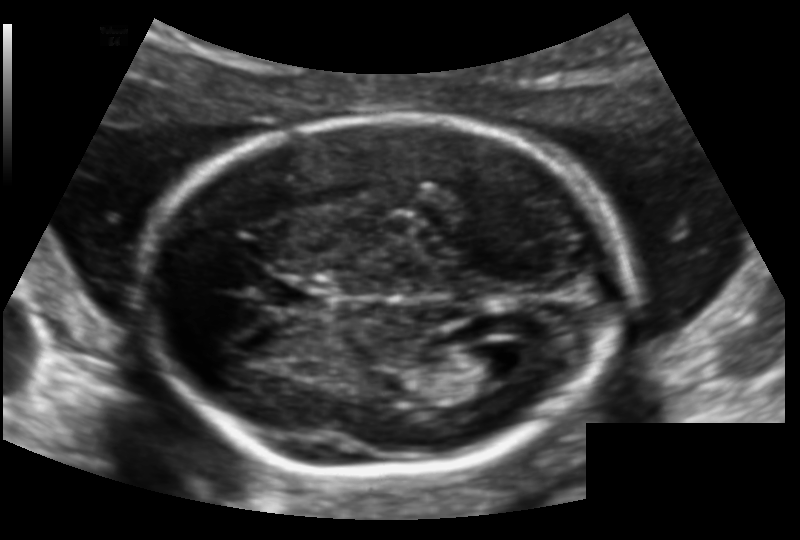
Fetal head ultrasound. Image width: 102.0 mm. Where is the lateral ventricle?

Lateral ventricle bounding box: [452,337,520,390]